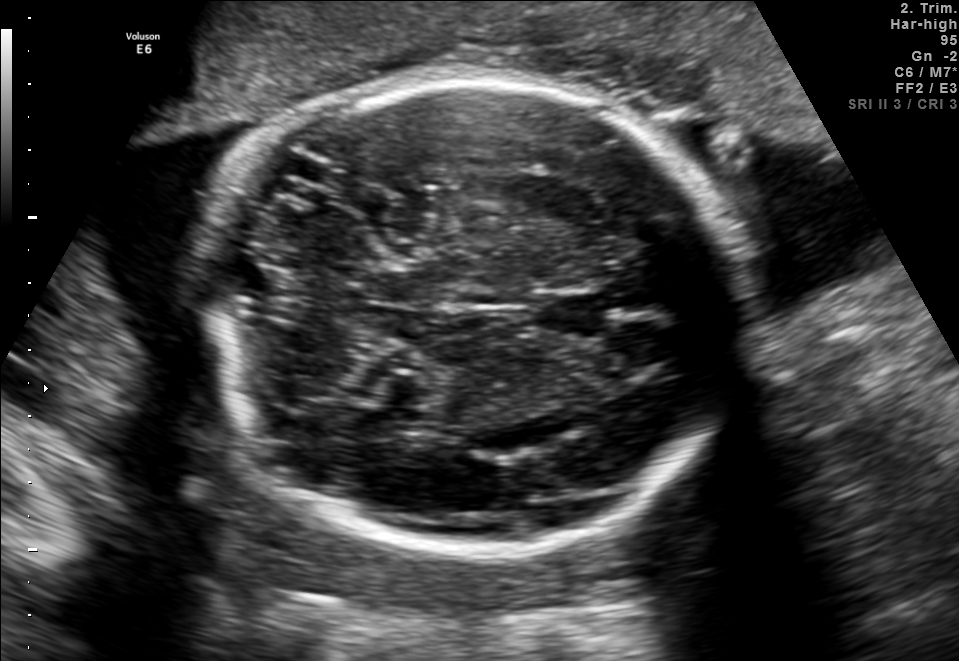
Fetal brain, trans-cerebellum plane. Give [x1,y1,x2,y2] bounding boxes for each visible structure among: fetal head, CSP, LV.

Head: [204,76,733,557]
CSP: [536,292,603,339]